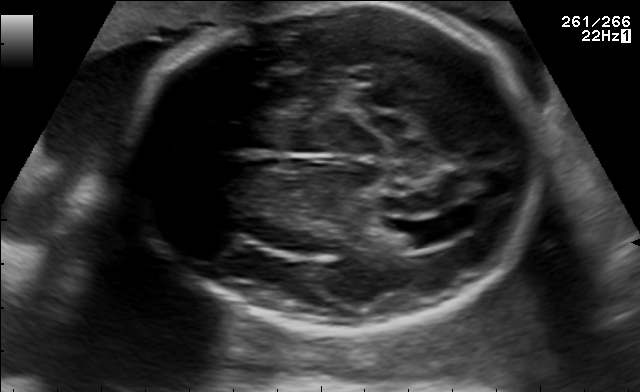
Fetal brain, trans-ventricular plane. Locate the fetal head.

Head: [125,4,552,332]